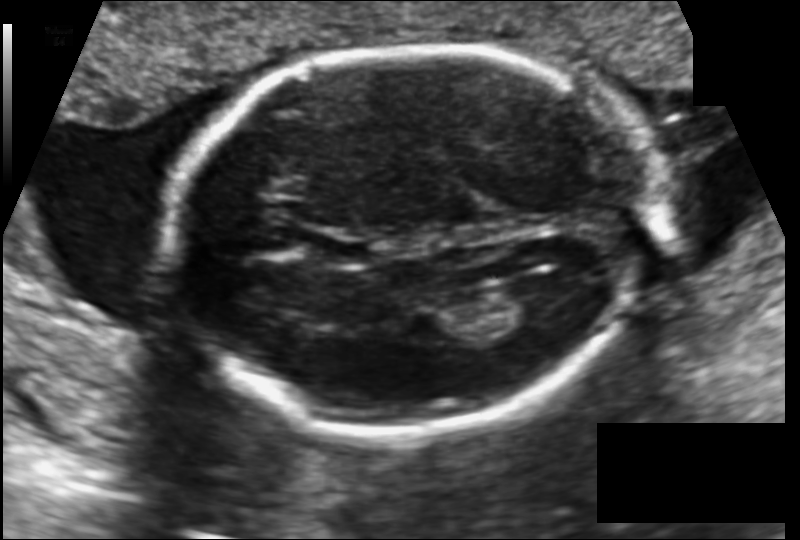
From this fetal ultrasound, estimate the head circumference (image width 106.0 mm).

Head circumference: 187.2 mm.